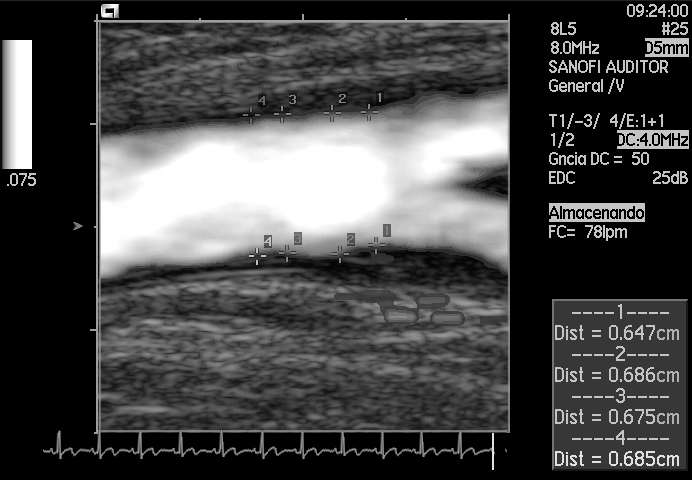
Identify the standard plane in this ultrasound image: fetal abdomen, fetal brain, fetal femur, fetal thorax, maternal cervix, or other. If it's fetal brain and one of the three standard brain planes (trans-thalamic, trans-cerebellum, trans-ventricular), name which.

Other